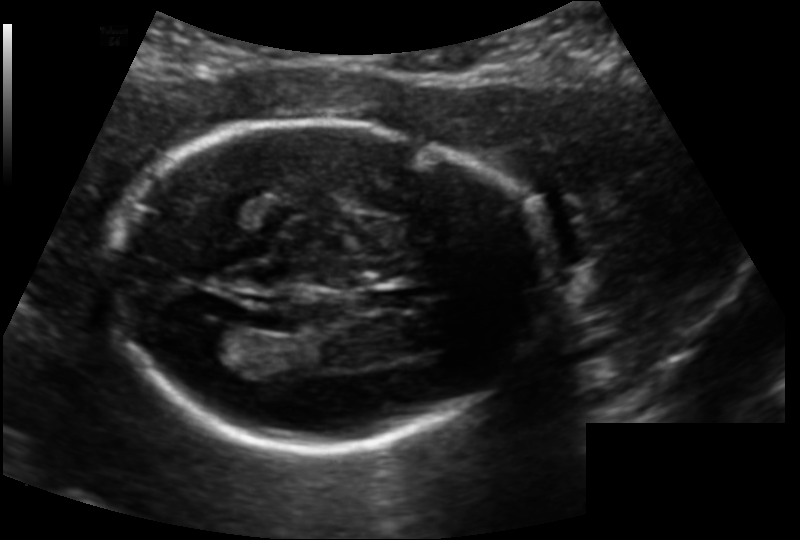
Estimate the fetal head circumference from this 2D ultrasound. Image width: 111.5 mm.

Head circumference: 175.4 mm.